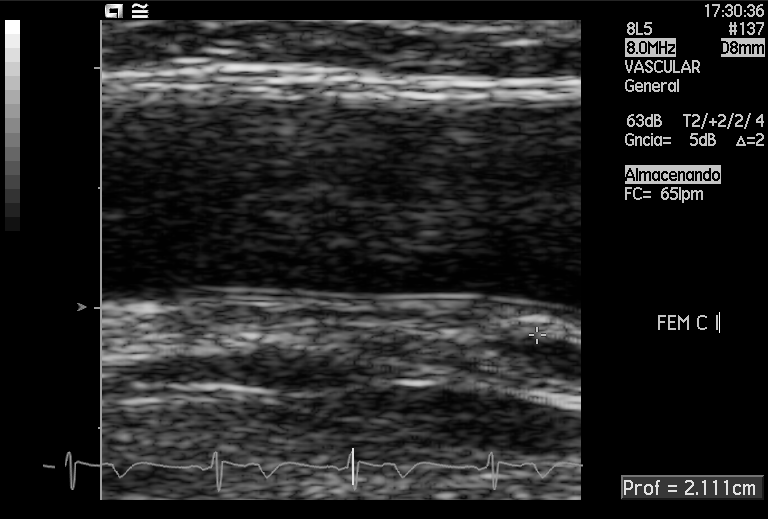
Which standard ultrasound plane is shown: fetal abdomen, fetal brain, fetal femur, fetal thorax, maternal cervix, or other? If it's fetal brain and one of the three standard brain planes (trans-thalamic, trans-cerebellum, trans-ventricular), name which.

Other